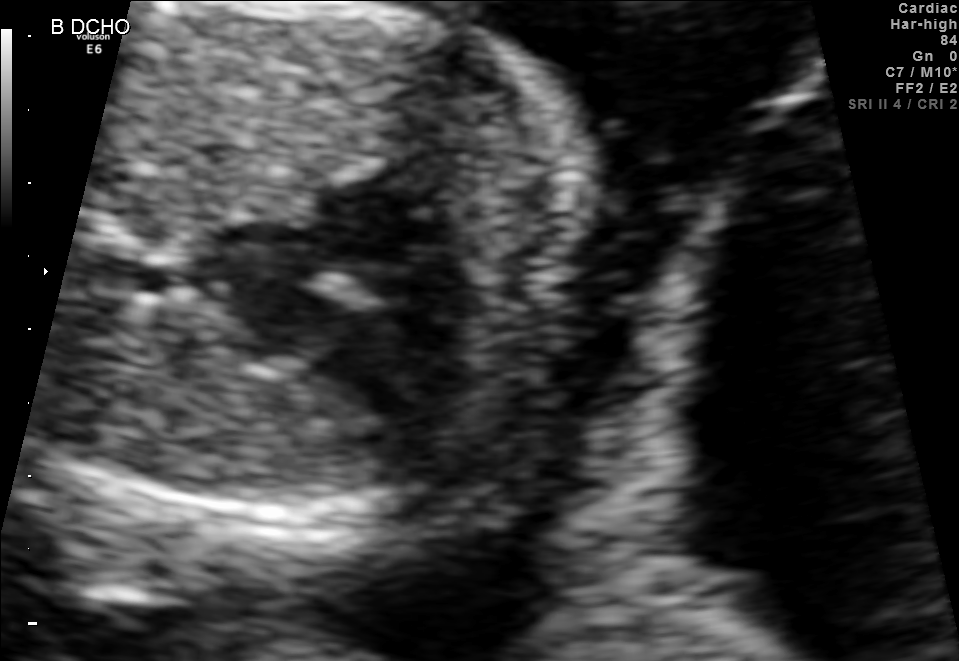
Classify this ultrasound image as one of these — fetal abdomen, fetal brain, fetal femur, fetal thorax, maternal cervix, or other. If it's fetal brain and one of the three standard brain planes (trans-thalamic, trans-cerebellum, trans-ventricular), name which.

Fetal thorax